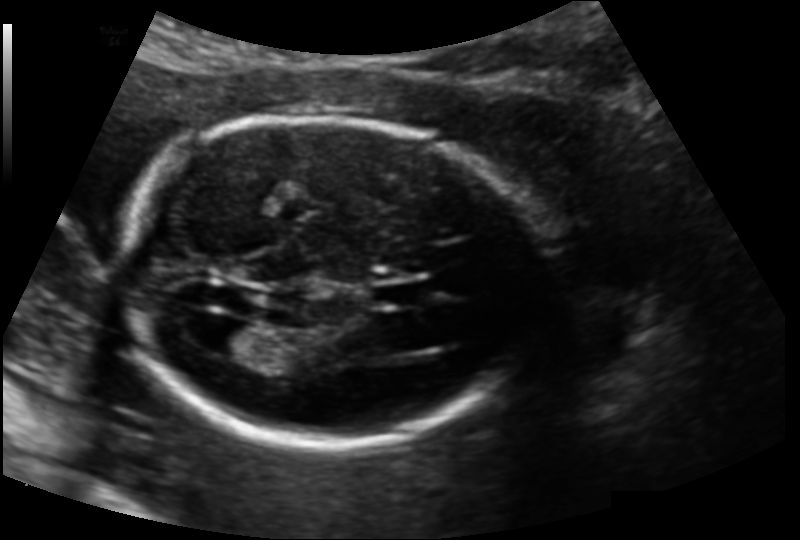
Measure the fetal head circumference shown in this ultrasound image. Image width: 111.6 mm.

Head circumference: 177.8 mm.